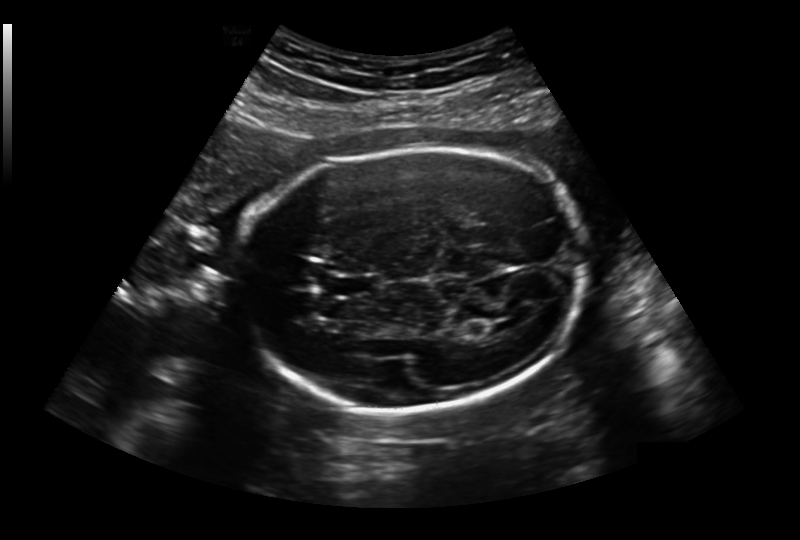
Estimate the fetal head circumference from this 2D ultrasound.

Head circumference: 231.5 mm (image width 188.7 mm).